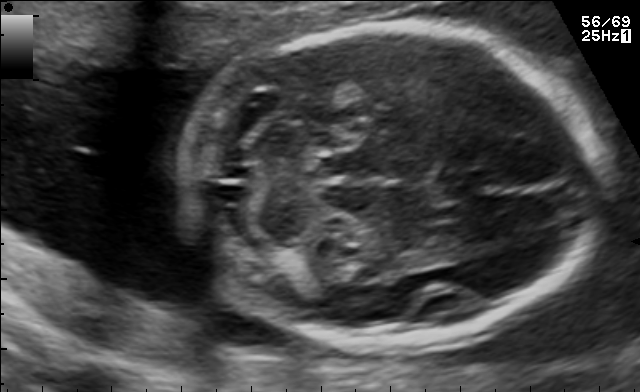
Fetal brain, trans-cerebellum plane. Where is the cavum septum pellucidum?

CSP bounding box: [429,162,497,208]